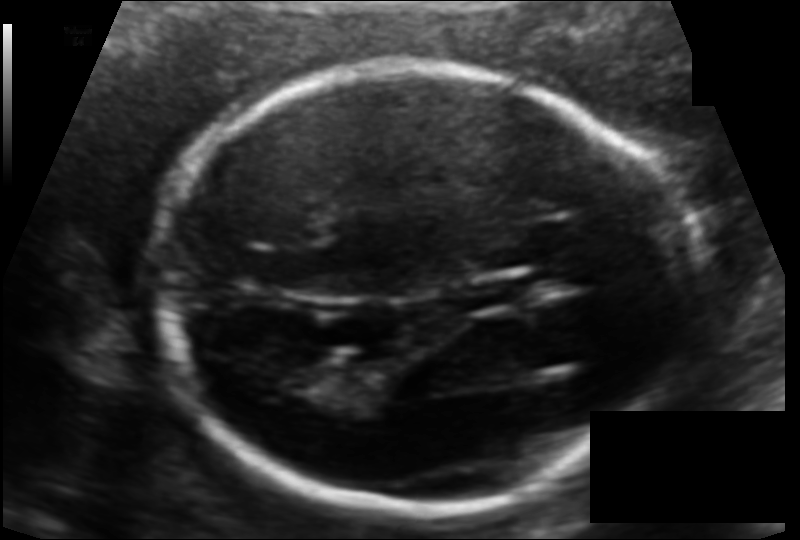
In this fetal head ultrasound, give bounding boxes for the head outline, cavum septum pellucidum (CSP), and lateral ventricle (LV), where visible. Image width: 85.9 mm.

Head: [159,60,686,508]
CSP: [462,275,533,315]